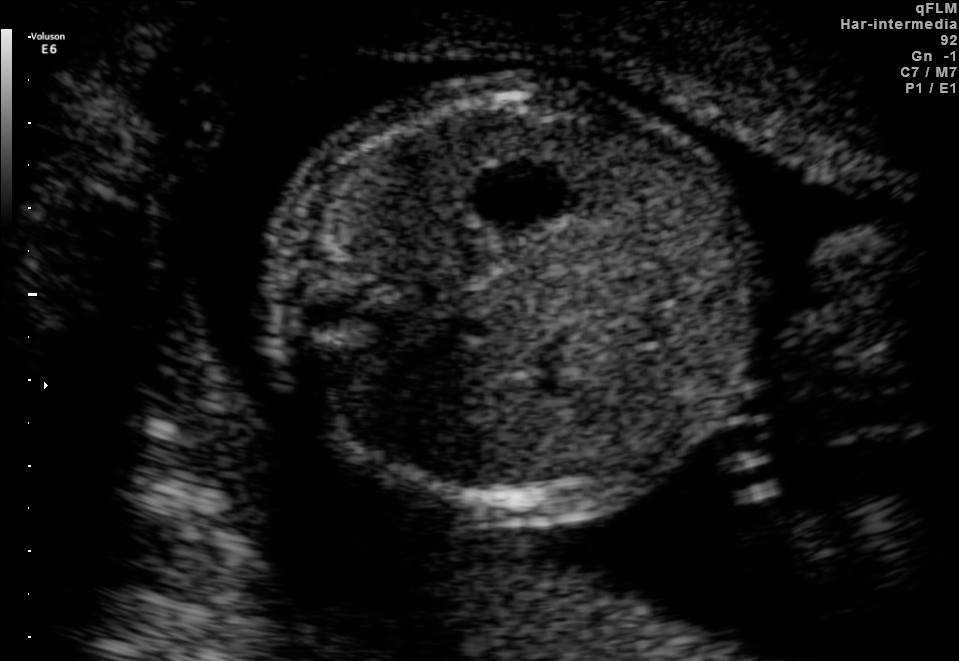
Identify the standard plane in this ultrasound image: fetal abdomen, fetal brain, fetal femur, fetal thorax, maternal cervix, or other. If it's fetal brain and one of the three standard brain planes (trans-thalamic, trans-cerebellum, trans-ventricular), name which.

Fetal abdomen